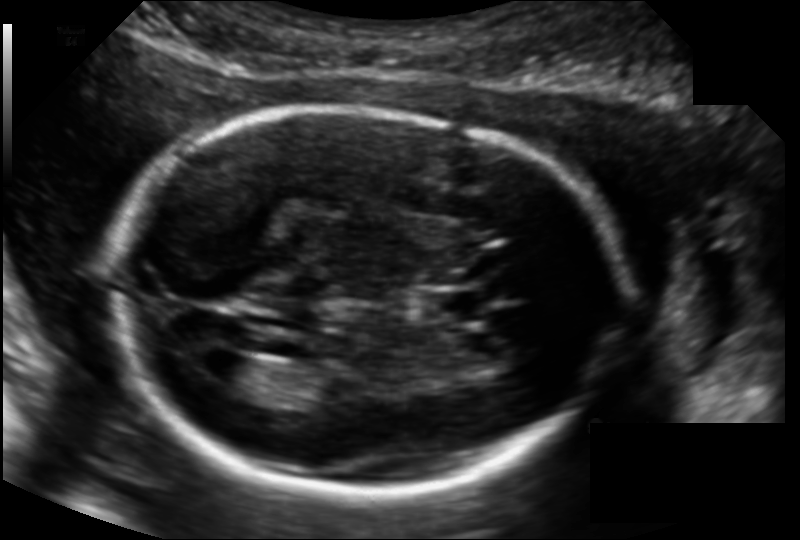
In this fetal head ultrasound, give bounding boxes for the head outline, cavum septum pellucidum (CSP), and lateral ventricle (LV), where visible. Image width: 107.7 mm.

Head: [108,108,617,493]
CSP: [423,291,482,321]
Lateral ventricle: [194,343,267,397]